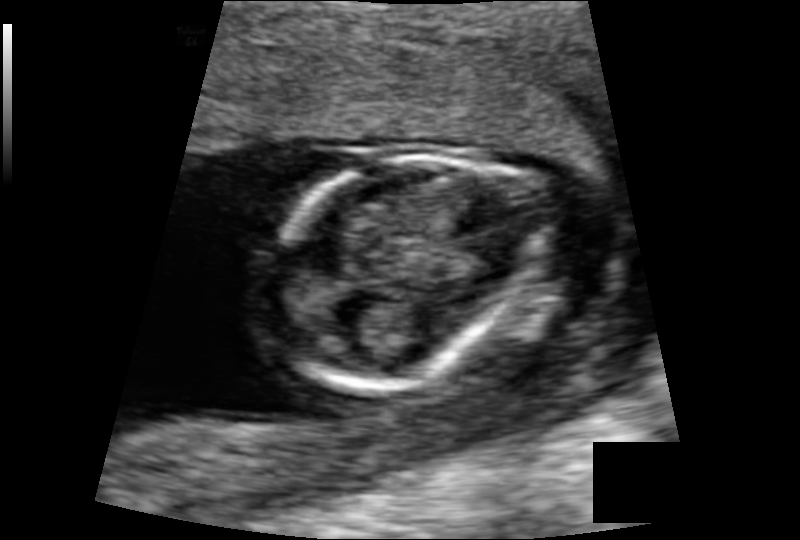
Fetal head ultrasound. Image width: 82.7 mm. Give [x1,y1,x2,y2] bounding boxes for each visible structure among: fetal head, CSP, LV.

Head: [267,156,533,390]